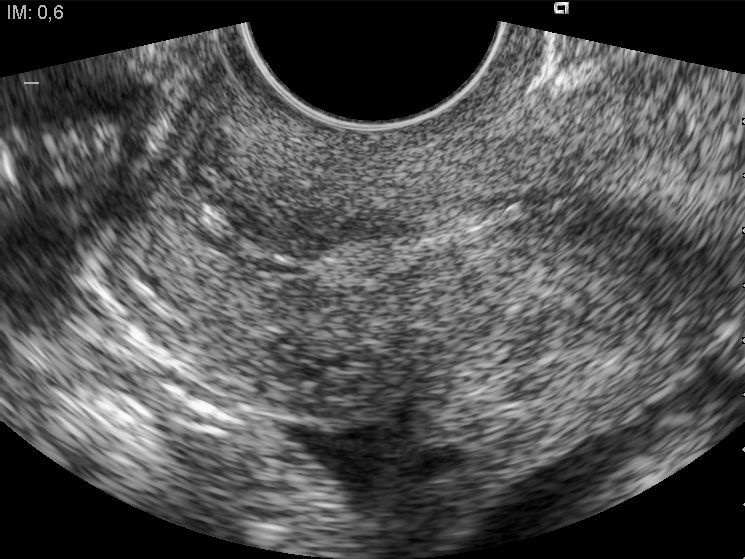
This is a 2D ultrasound frame. Does it show fetal abdomen, fetal brain, fetal femur, fetal thorax, maternal cervix, or other? If it's fetal brain and one of the three standard brain planes (trans-thalamic, trans-cerebellum, trans-ventricular), name which.

Maternal cervix